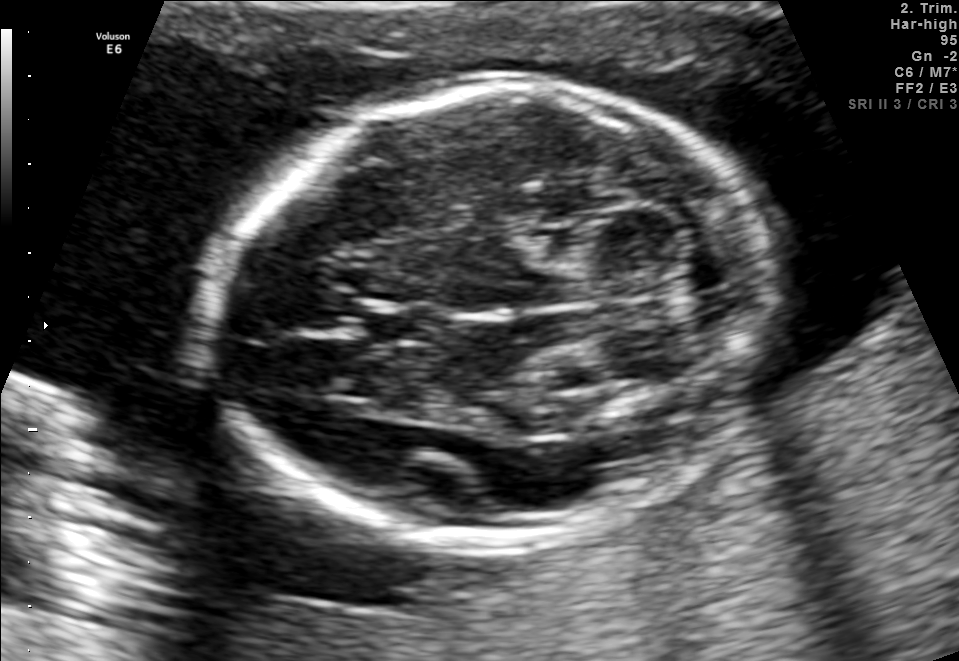
In this fetal brain, trans-cerebellum plane, give the bounding box of the fetal head.

[205,87,764,540]